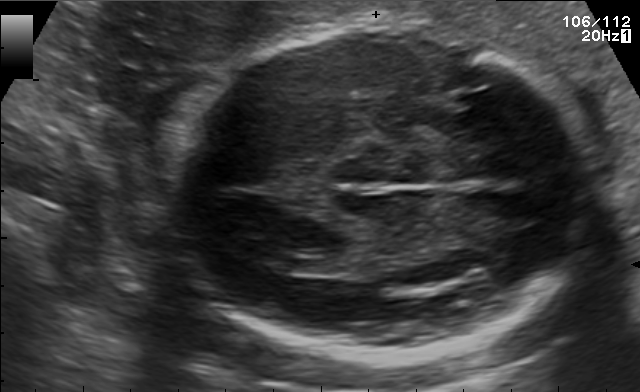
Fetal brain, trans-ventricular plane. Give [x1,y1,x2,y2] bounding boxes for each visible structure among: fetal head, CSP, LV.

Head: [157,21,609,370]
Lateral ventricle: [270,255,306,274]